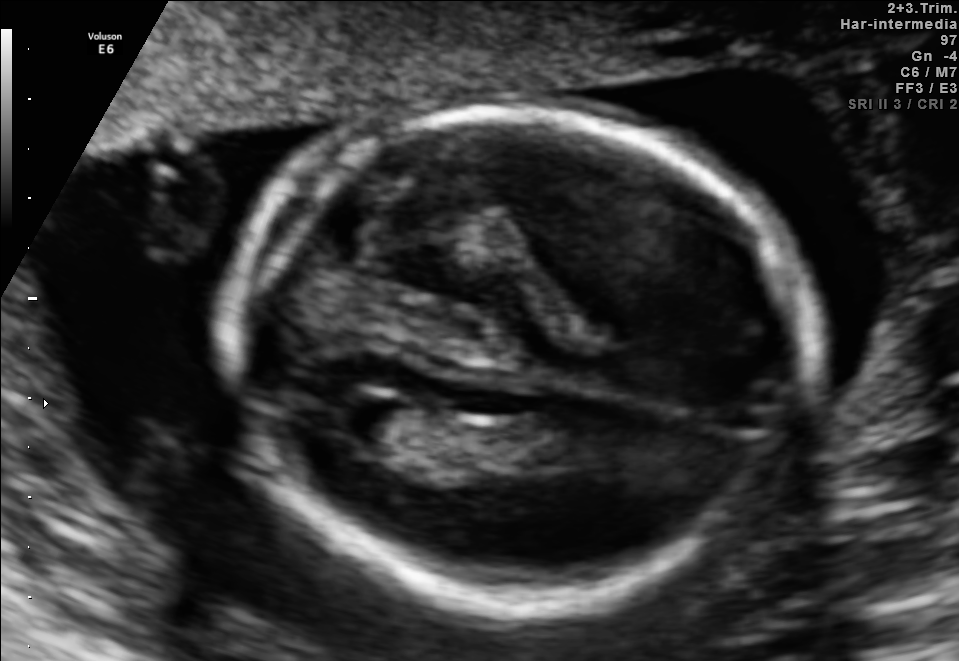
In this fetal brain, trans-ventricular plane, give the bounding box of the lateral ventricle.

[327,386,409,450]